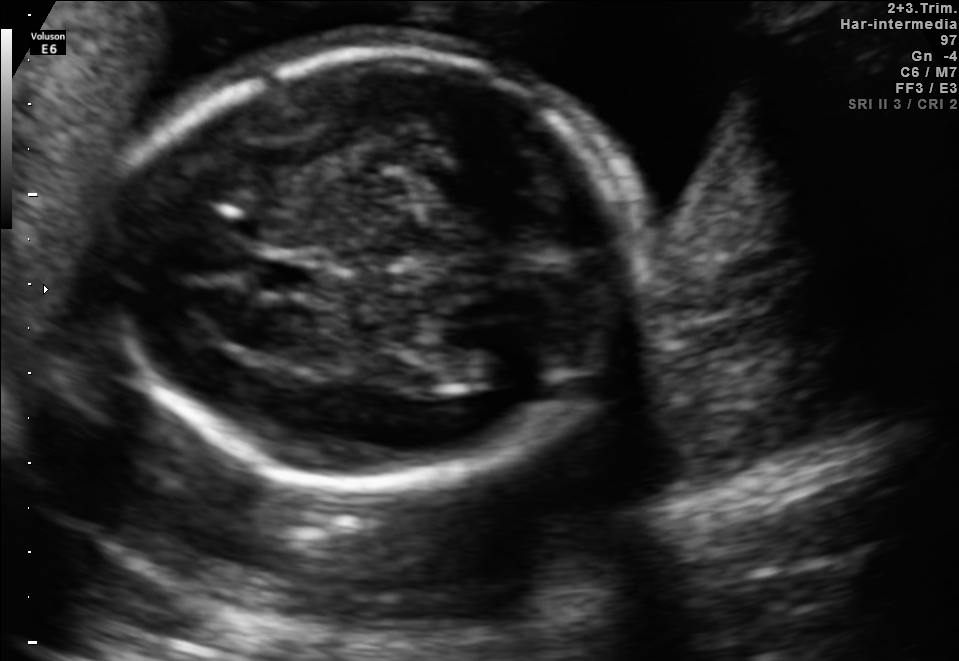
Classify this ultrasound image as one of these — fetal abdomen, fetal brain, fetal femur, fetal thorax, maternal cervix, or other. If it's fetal brain and one of the three standard brain planes (trans-thalamic, trans-cerebellum, trans-ventricular), name which.

Fetal brain (trans-thalamic plane)